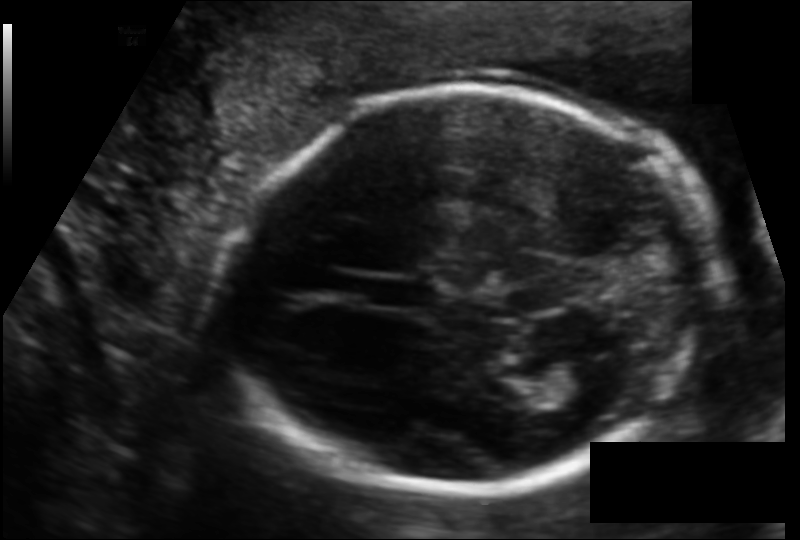
What is the fetal head circumference? Image width is 95.3 mm.

175.6 mm